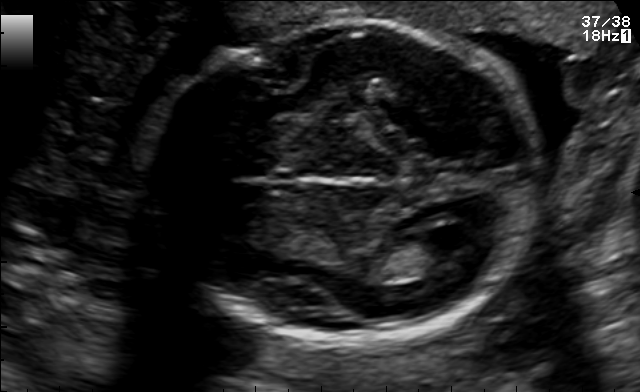
Fetal brain, trans-ventricular plane. Where is the fetal head?

Head bounding box: [141,9,553,351]